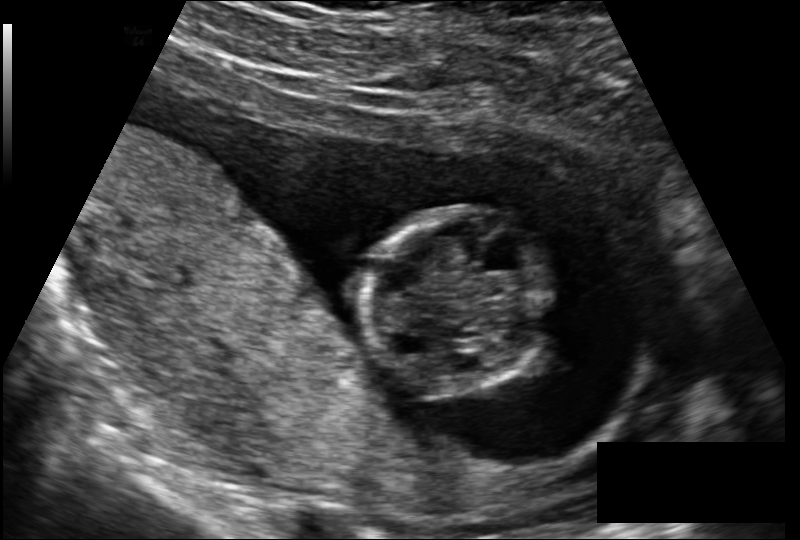
Fetal head ultrasound. Image width: 105.1 mm. Give [x1,y1,x2,y2] bounding boxes for each visible structure among: fetal head, CSP, LV.

Head: [360,208,552,395]